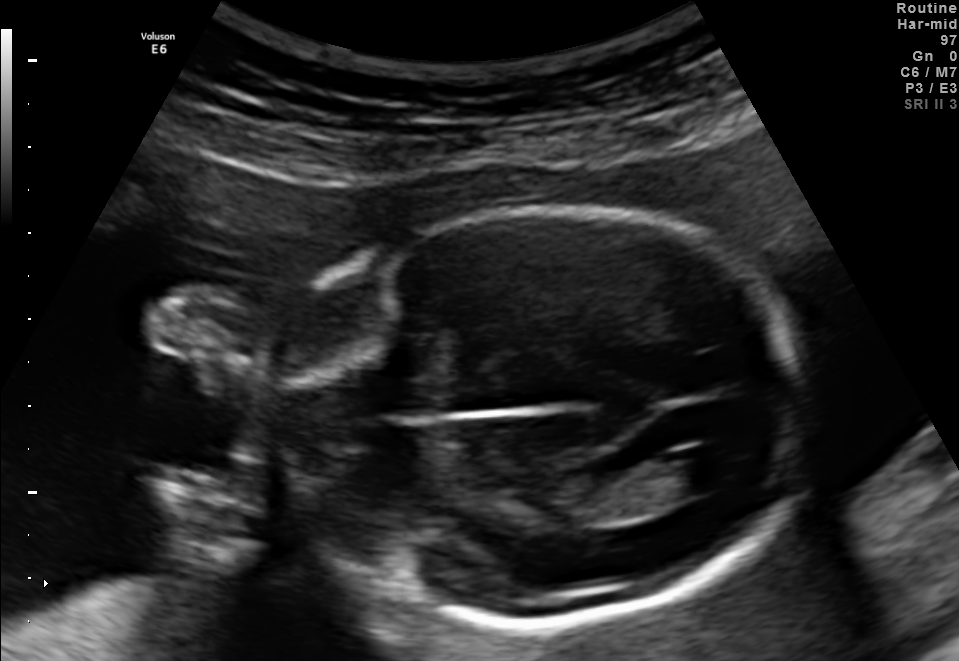
Fetal brain, trans-ventricular plane. Give [x1,y1,x2,y2] bounding boxes for each visible structure among: fetal head, CSP, LV.

Head: [270,201,821,630]
Lateral ventricle: [676,434,749,496]